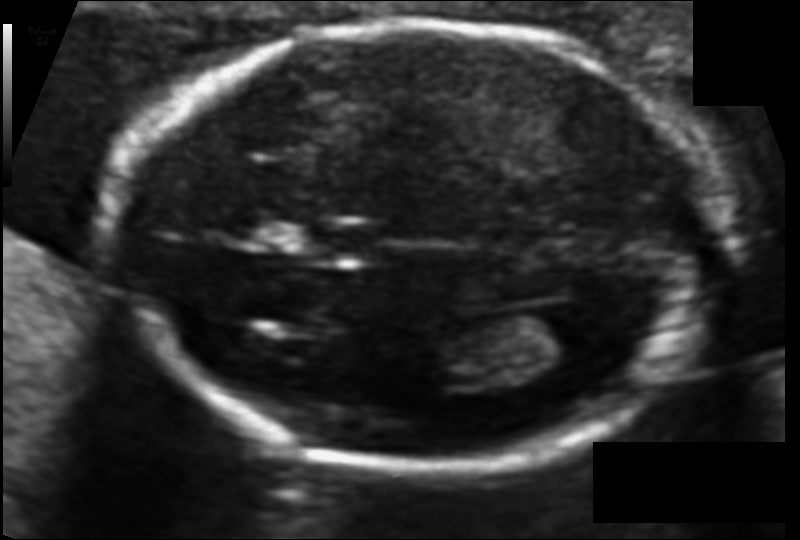
In this fetal head ultrasound, give the bounding box of the cavum septum pellucidum. Image width: 75.0 mm.

[312,224,385,259]